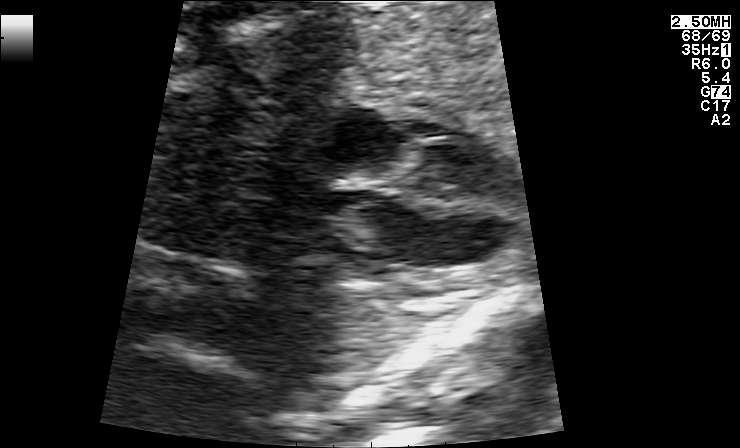
Identify the standard plane in this ultrasound image: fetal abdomen, fetal brain, fetal femur, fetal thorax, maternal cervix, or other. If it's fetal brain and one of the three standard brain planes (trans-thalamic, trans-cerebellum, trans-ventricular), name which.

Fetal thorax